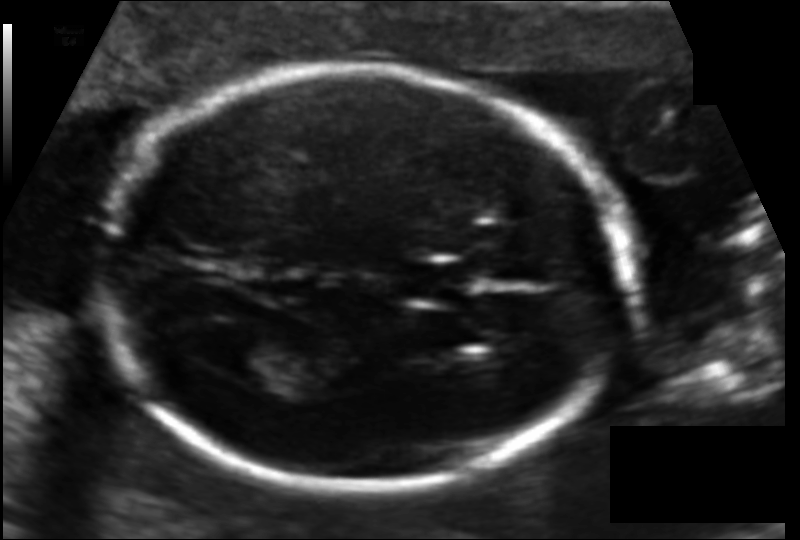
In this fetal head ultrasound, give the bounding box of the lateral ventricle. Image width: 91.0 mm.

[202,324,286,387]